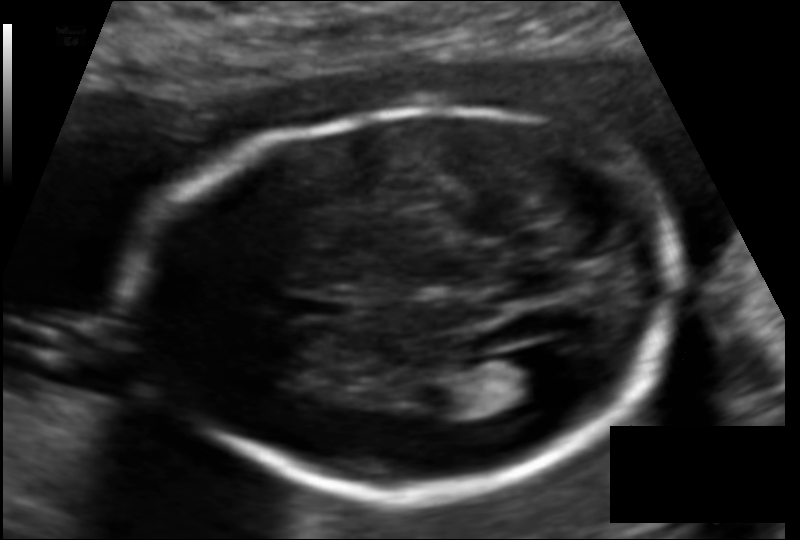
Fetal head ultrasound. Image width: 91.1 mm. Give [x1,y1,x2,y2] bounding boxes for each visible structure among: fetal head, CSP, LV.

Head: [158,109,680,492]
CSP: [289,293,350,319]
Lateral ventricle: [481,344,561,413]